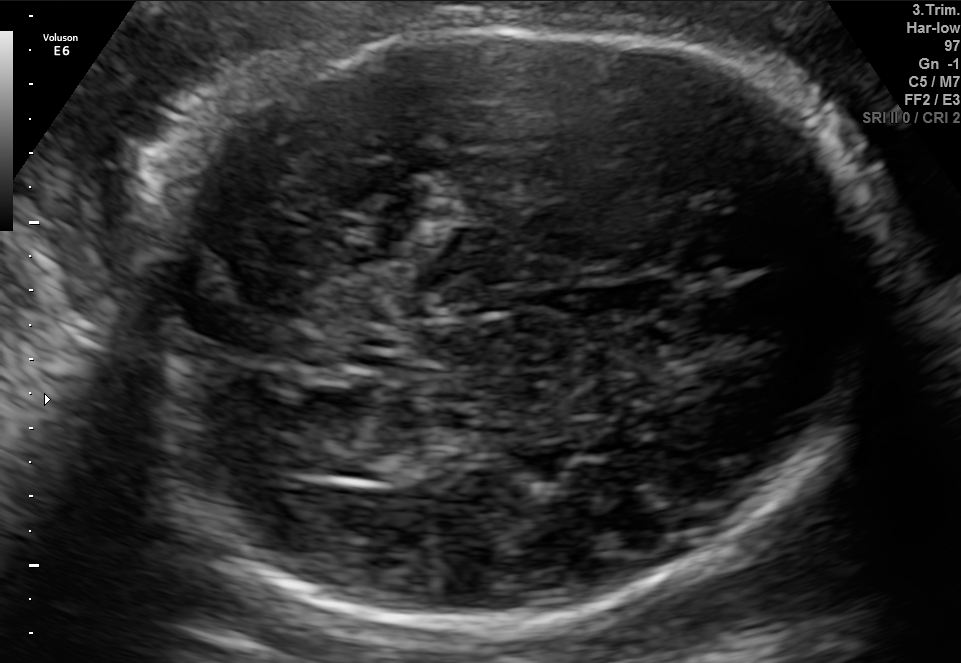
In this fetal brain, trans-thalamic plane, give the bounding box of the lateral ventricle.

[305,428,416,486]